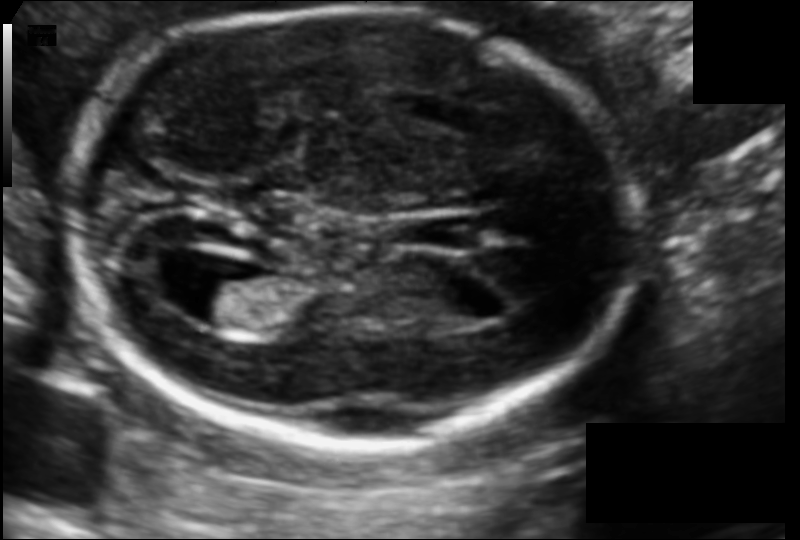
Measure the fetal head circumference shown in this ultrasound image. Image width: 83.9 mm.

Head circumference: 171.0 mm.